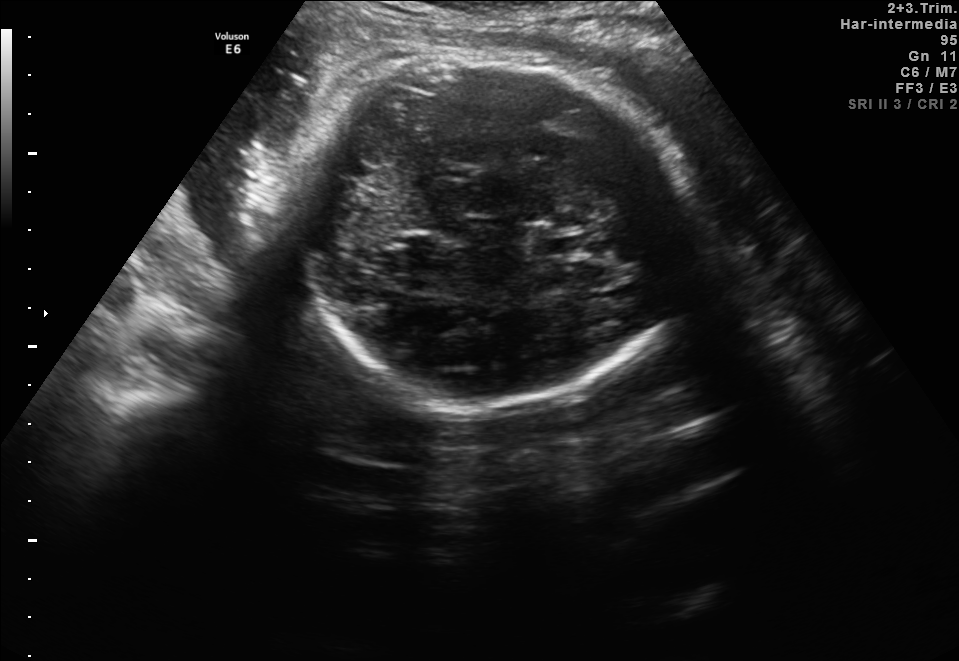
In this fetal brain, trans-thalamic plane, give the bounding box of the fetal head.

[296,57,695,402]